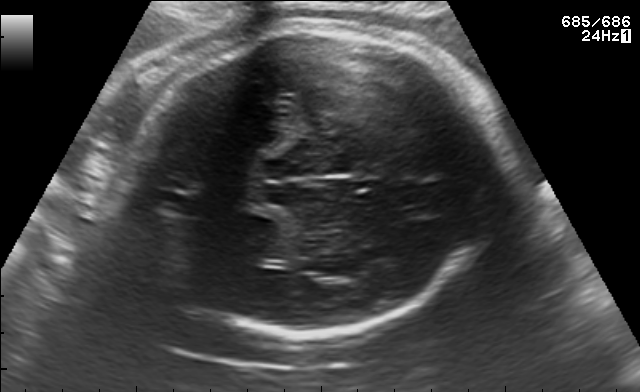
Identify the standard plane in this ultrasound image: fetal abdomen, fetal brain, fetal femur, fetal thorax, maternal cervix, or other. If it's fetal brain and one of the three standard brain planes (trans-thalamic, trans-cerebellum, trans-ventricular), name which.

Fetal brain (trans-thalamic plane)